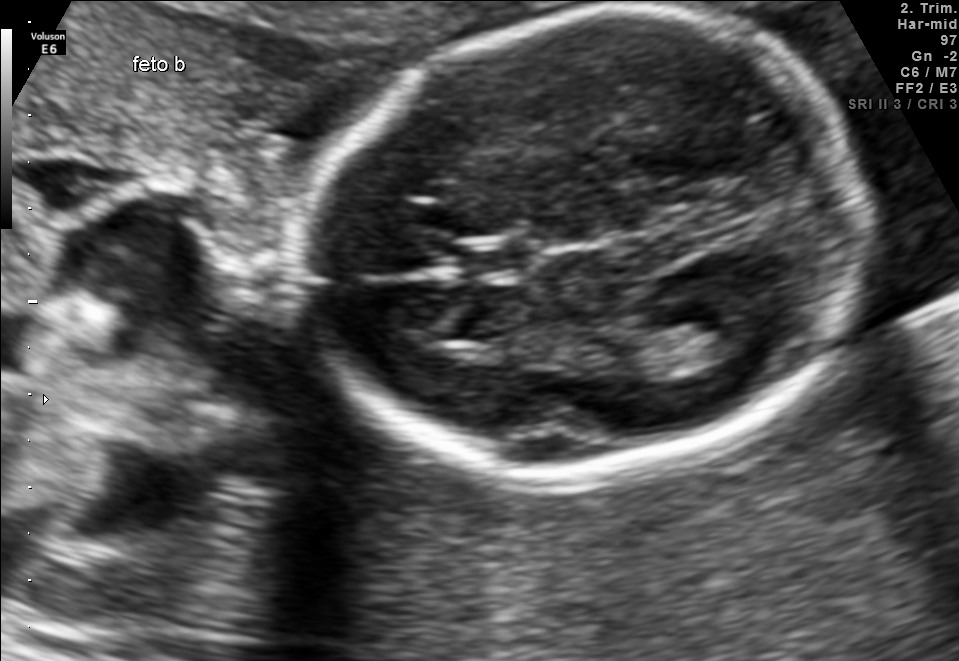
Classify this ultrasound image as one of these — fetal abdomen, fetal brain, fetal femur, fetal thorax, maternal cervix, or other. If it's fetal brain and one of the three standard brain planes (trans-thalamic, trans-cerebellum, trans-ventricular), name which.

Fetal brain (trans-thalamic plane)